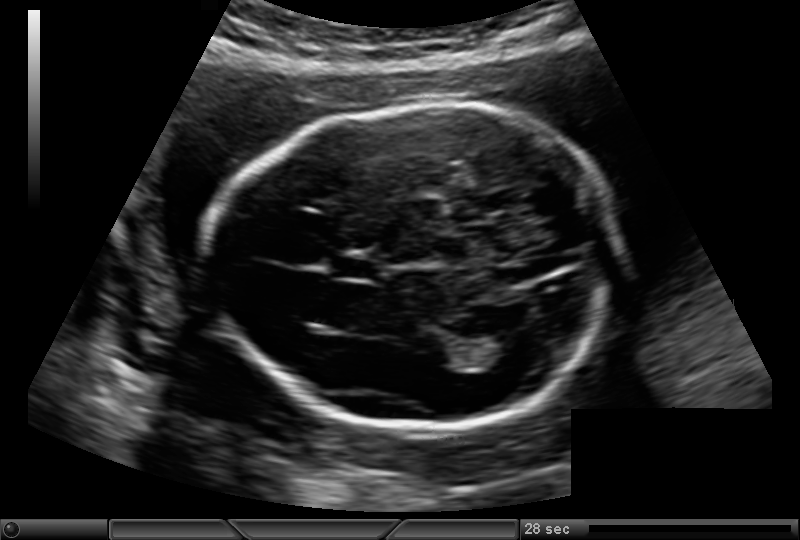
Fetal head ultrasound. Image width: 117.2 mm. Locate the fetal head and, if visible, the cavum septum pellucidum (CSP) and lateral ventricle (LV). Give bounding boxes as [x1,y1,x2,y2].

Head: [209,107,616,430]
CSP: [331,255,377,282]